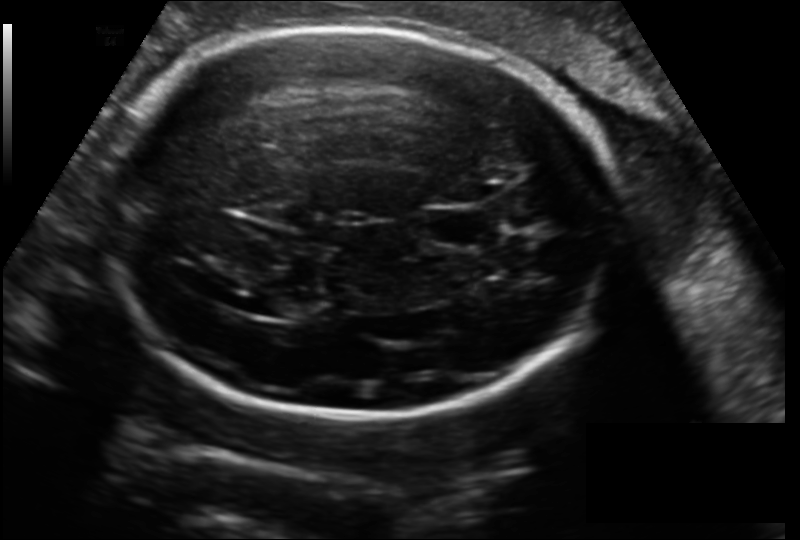
Fetal head ultrasound. Image width: 142.1 mm. Give [x1,y1,x2,y2] bounding boxes for each visible structure among: fetal head, CSP, LV.

Head: [98,25,619,417]
CSP: [424,207,486,247]
Lateral ventricle: [254,293,303,320]